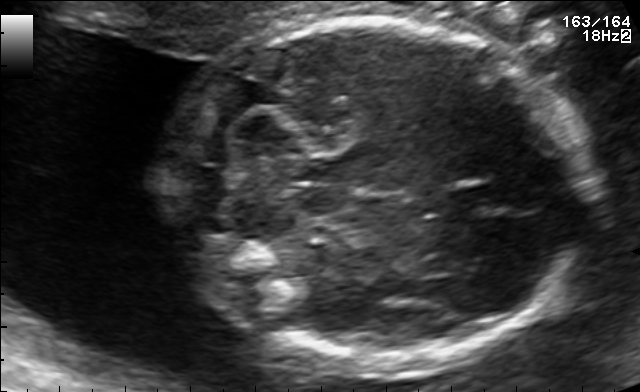
In this fetal brain, trans-cerebellum plane, give the bounding box of the fetal head.

[170,17,589,370]